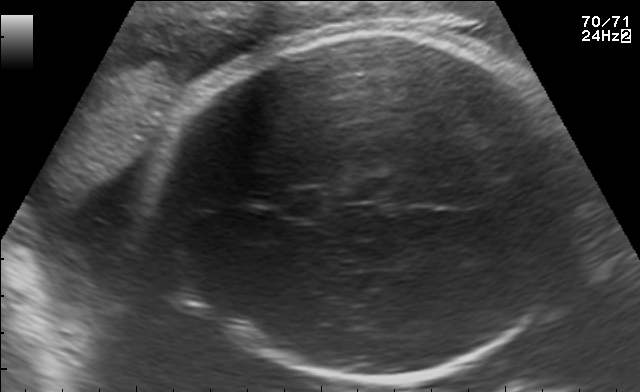
Fetal brain, trans-thalamic plane. Locate the fetal head.

Head: [153,30,588,375]